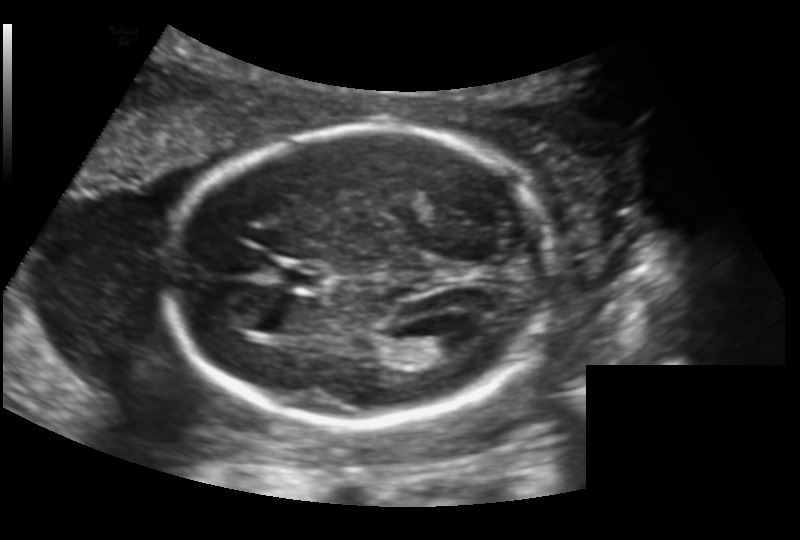
In this fetal head ultrasound, give the bounding box of the fetal head. Image width: 125.0 mm.

[169,127,548,428]